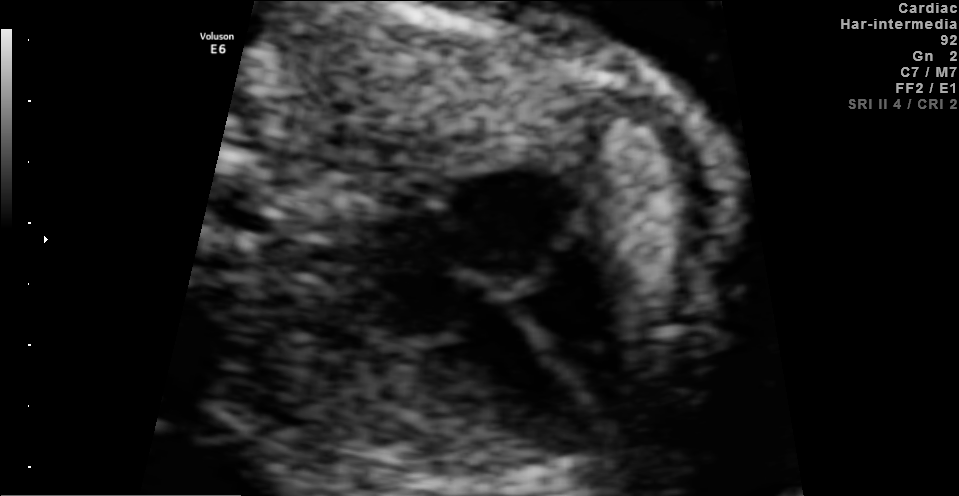
Identify the standard plane in this ultrasound image: fetal abdomen, fetal brain, fetal femur, fetal thorax, maternal cervix, or other. If it's fetal brain and one of the three standard brain planes (trans-thalamic, trans-cerebellum, trans-ventricular), name which.

Fetal thorax